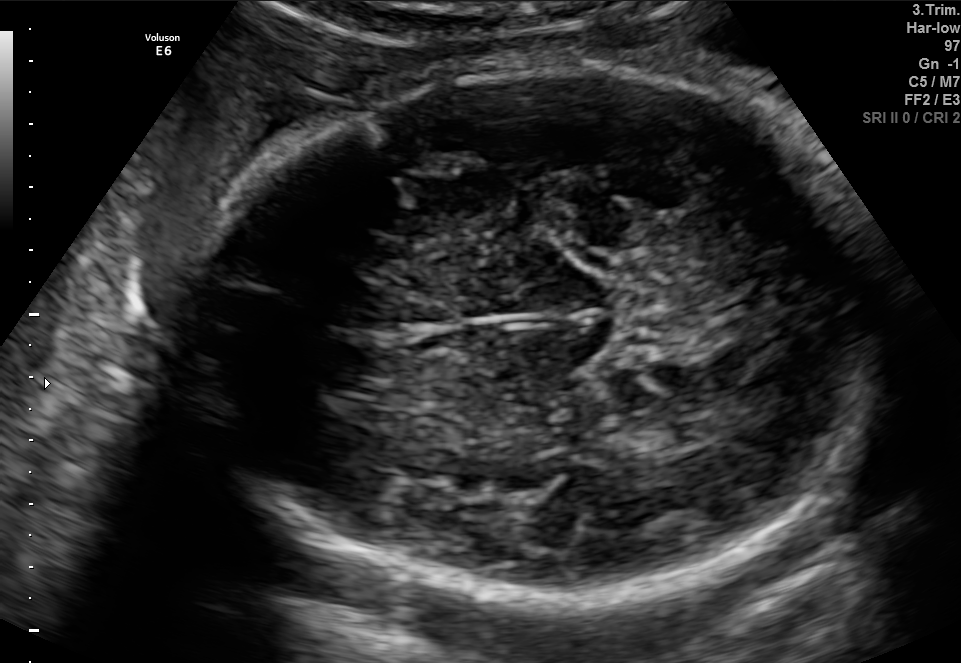
Fetal brain, trans-thalamic plane. Locate the fetal head and, if visible, the cavum septum pellucidum (CSP) and lateral ventricle (LV). Give bounding boxes as [x1,y1,x2,y2].

Head: [182,60,875,597]